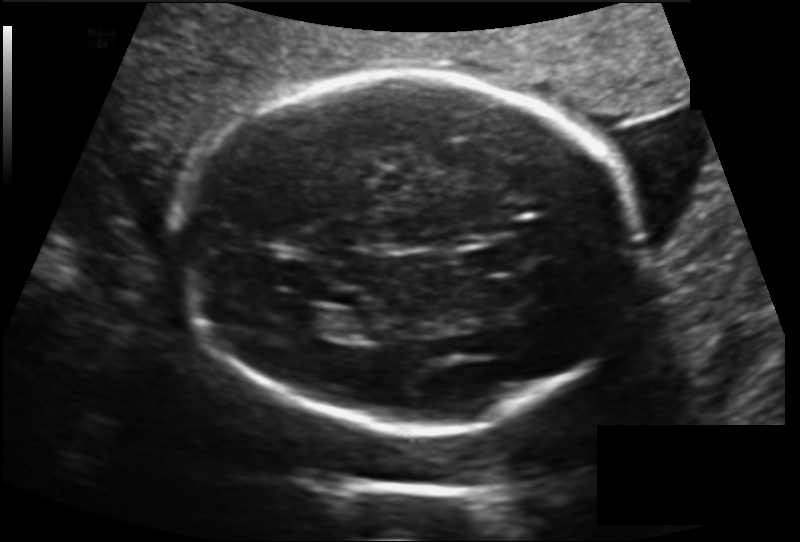
What is the fetal head circumference? Image width is 127.7 mm.

212.1 mm